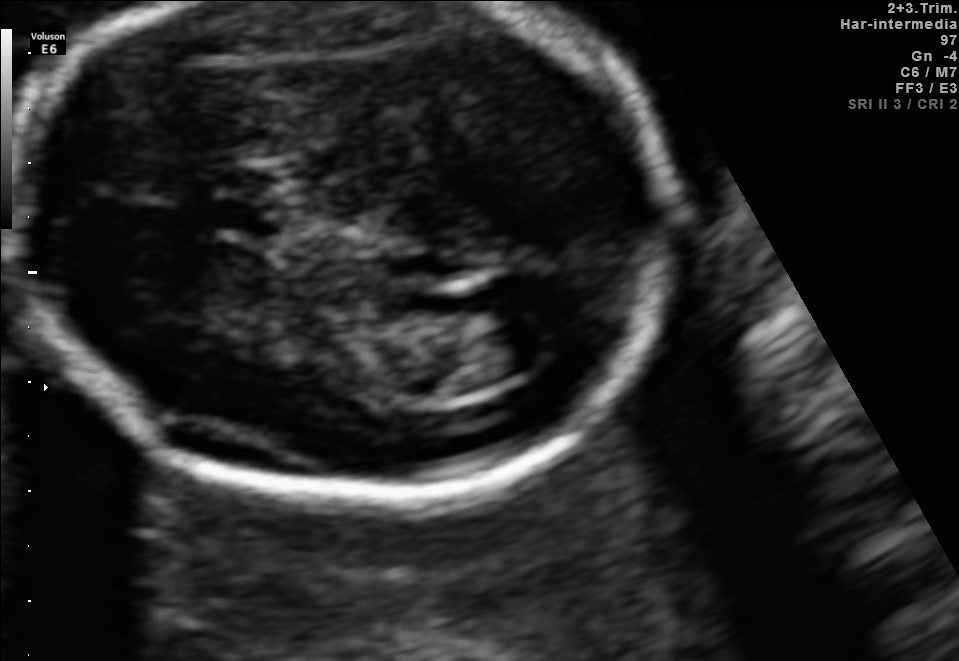
In this fetal brain, trans-ventricular plane, give bounding boxes for the cavum septum pellucidum (CSP) and lateral ventricle (LV), where visible.

CSP: [214,199,276,238]
Lateral ventricle: [475,308,567,383]